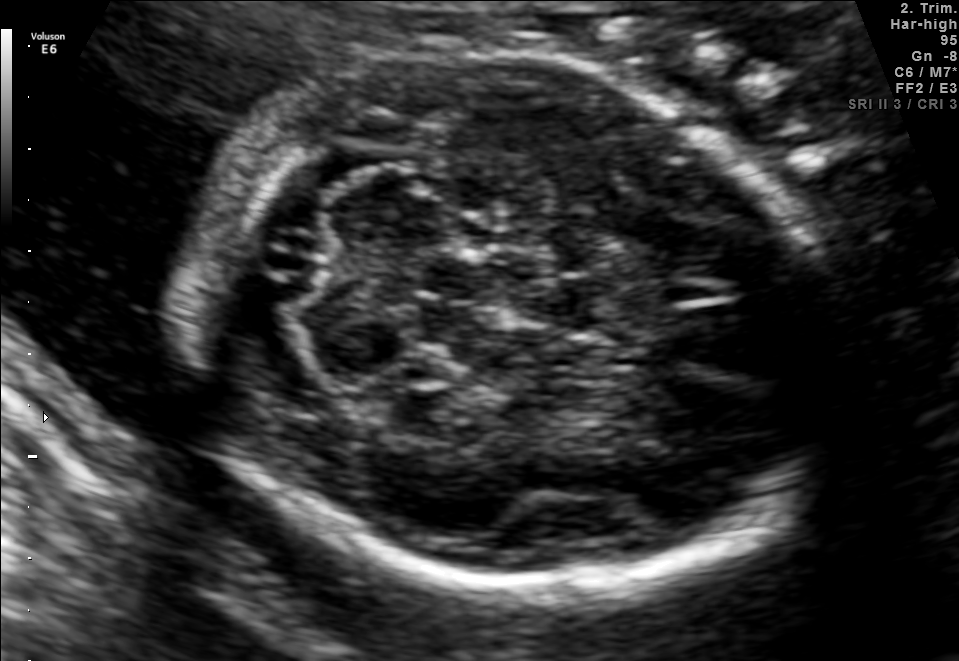
Fetal brain, trans-cerebellum plane. Locate the fetal head.

Head: [187,59,834,592]